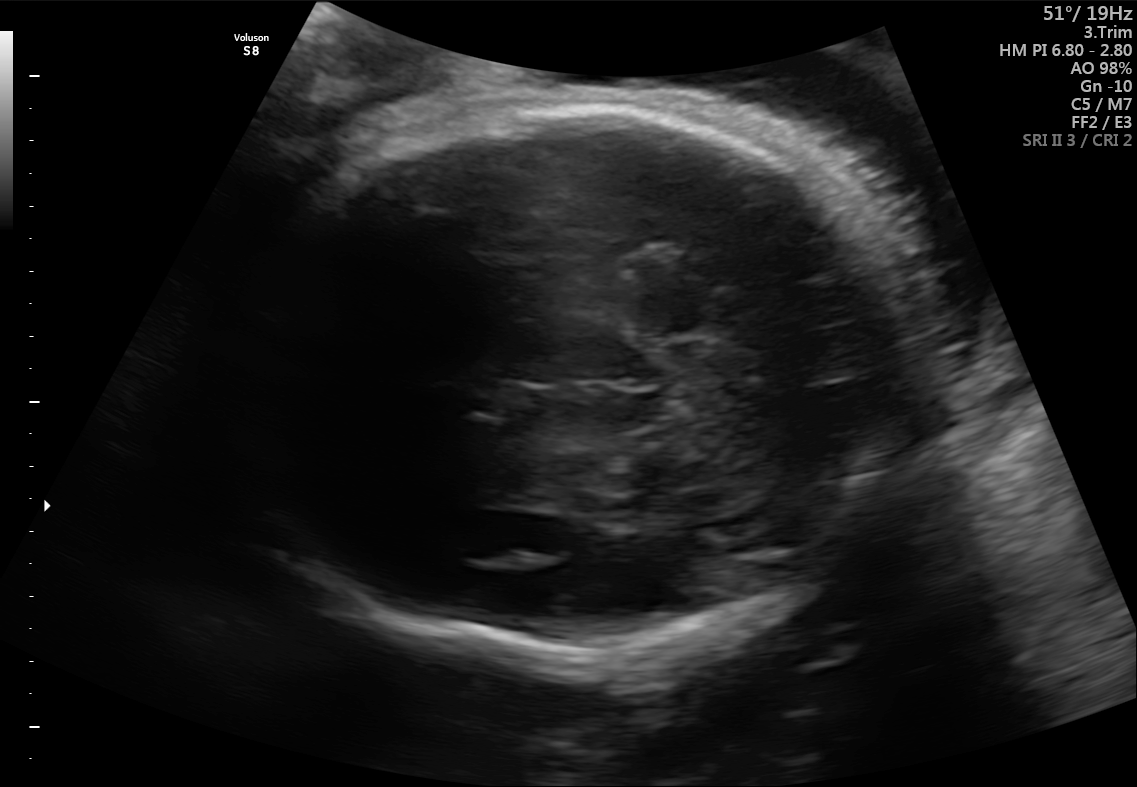
Classify this ultrasound image as one of these — fetal abdomen, fetal brain, fetal femur, fetal thorax, maternal cervix, or other. If it's fetal brain and one of the three standard brain planes (trans-thalamic, trans-cerebellum, trans-ventricular), name which.

Fetal brain (trans-thalamic plane)